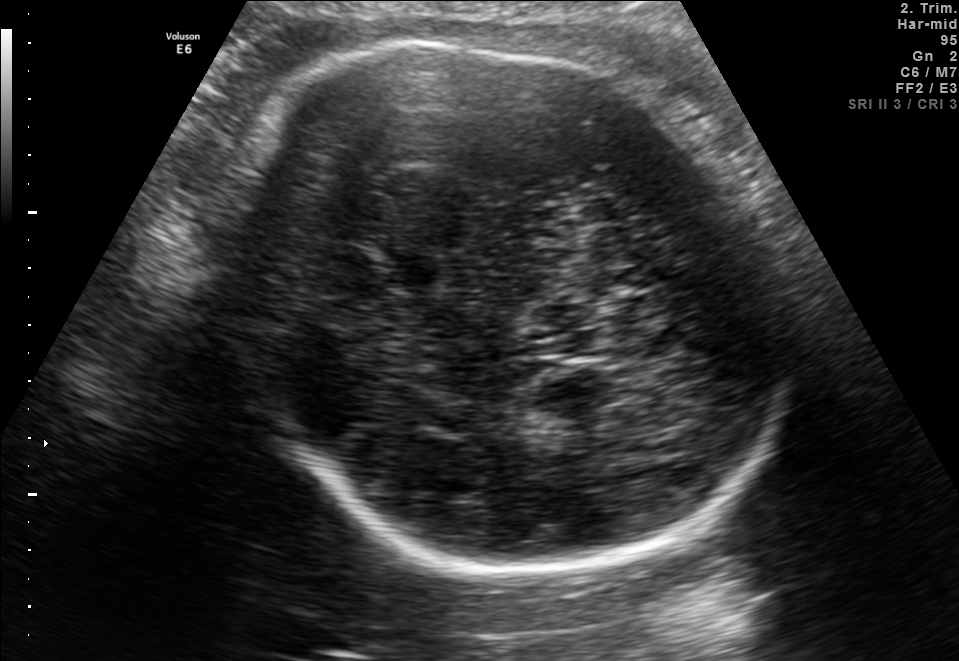
In this fetal brain, trans-thalamic plane, give the bounding box of the fetal head.

[219,31,778,576]